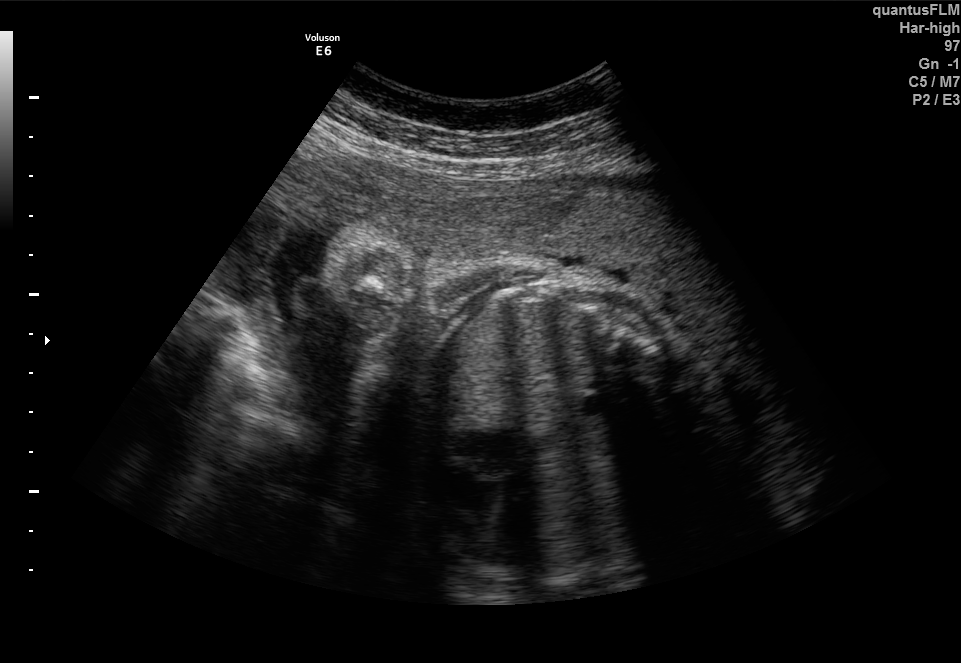
Which standard ultrasound plane is shown: fetal abdomen, fetal brain, fetal femur, fetal thorax, maternal cervix, or other? If it's fetal brain and one of the three standard brain planes (trans-thalamic, trans-cerebellum, trans-ventricular), name which.

Other